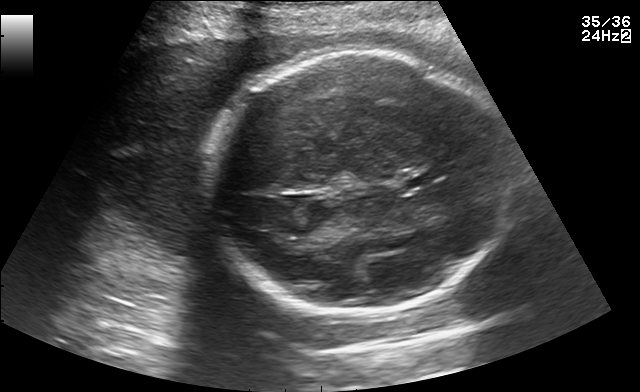
Fetal brain, trans-thalamic plane. Where is the cavum septum pellucidum?

CSP bounding box: [404,167,442,191]